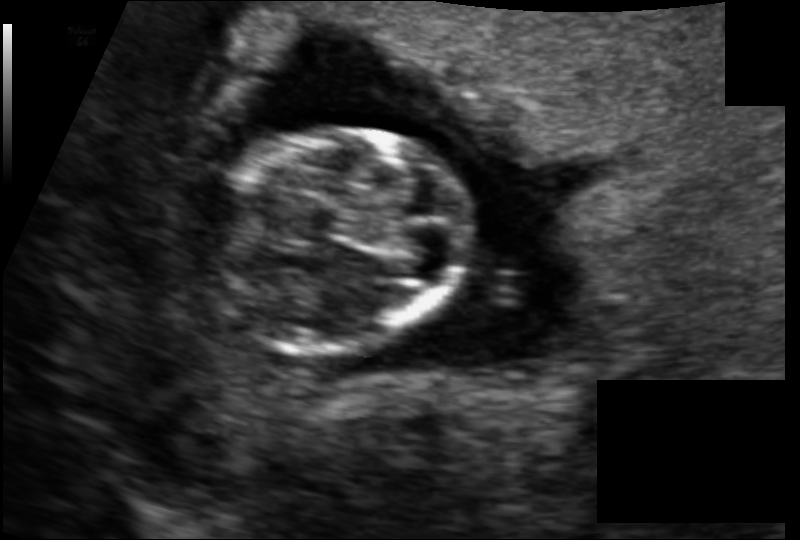
Fetal head ultrasound. Image width: 77.7 mm. Where is the fetal head?

Head bounding box: [204,129,468,349]